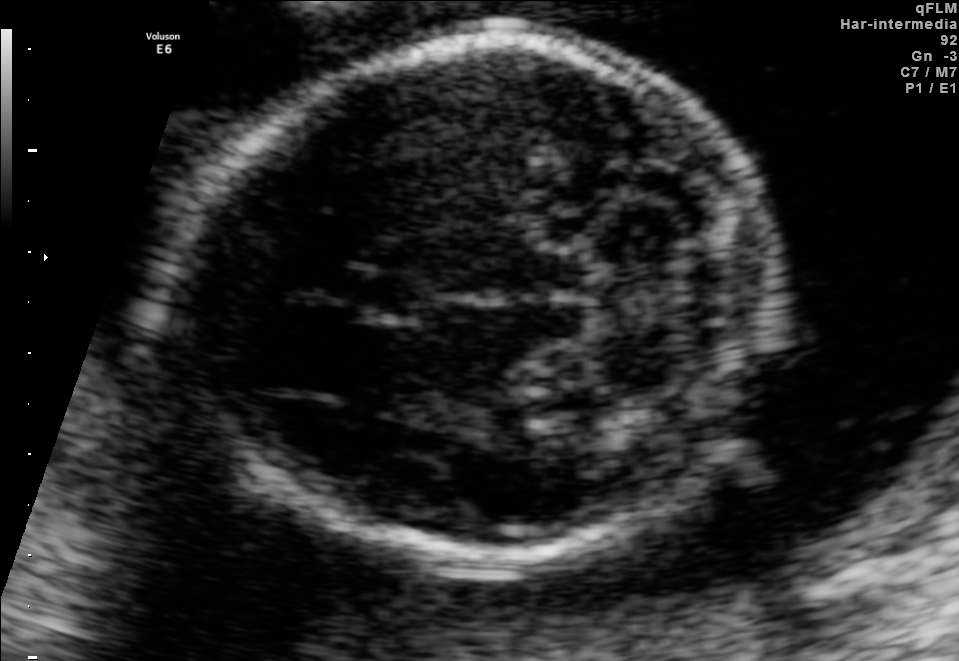
Fetal brain, trans-cerebellum plane. Where is the cavum septum pellucidum?

CSP bounding box: [344,265,433,327]